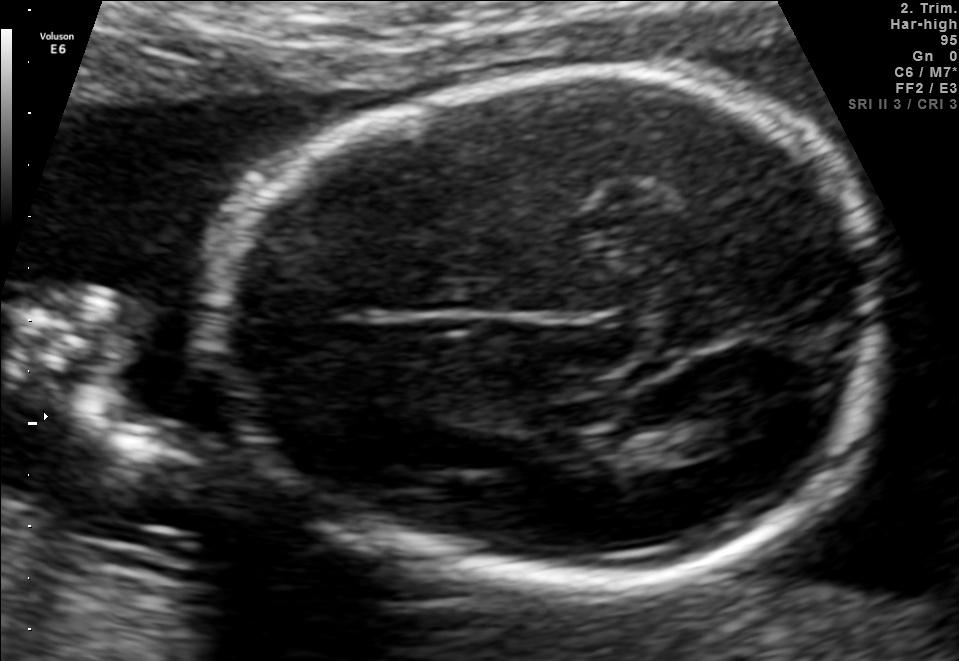
In this fetal brain, trans-thalamic plane, give the bounding box of the lateral ventricle.

[660,394,766,466]